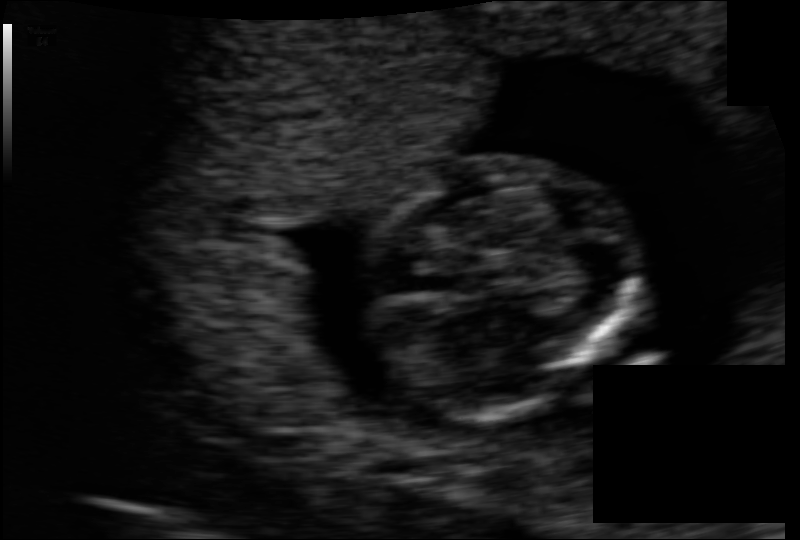
Estimate the fetal head circumference from this 2D ultrasound. Image width: 66.6 mm.

Head circumference: 71.9 mm.